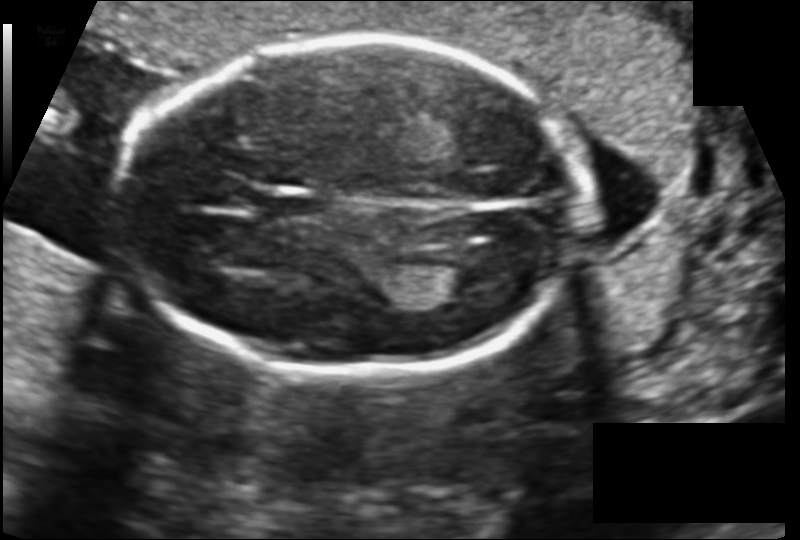
Fetal head ultrasound. Image width: 102.7 mm. Where is the cavum septum pellucidum?

CSP bounding box: [263,193,326,224]